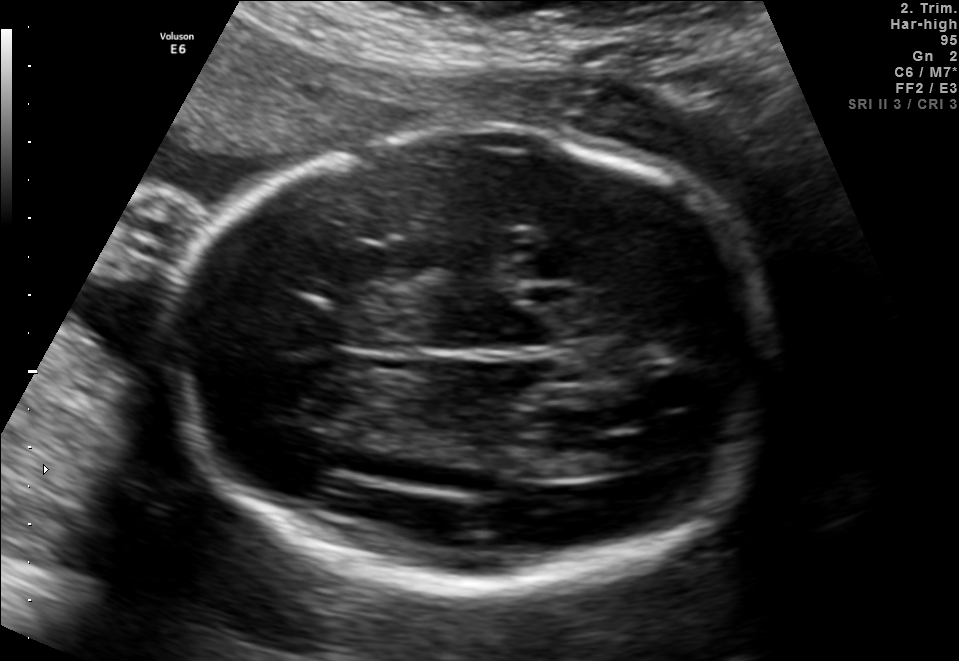
Fetal brain, trans-thalamic plane. Locate the fetal head and, if visible, the cavum septum pellucidum (CSP) and lateral ventricle (LV). Give bounding boxes as [x1,y1,x2,y2].

Head: [160,127,787,594]